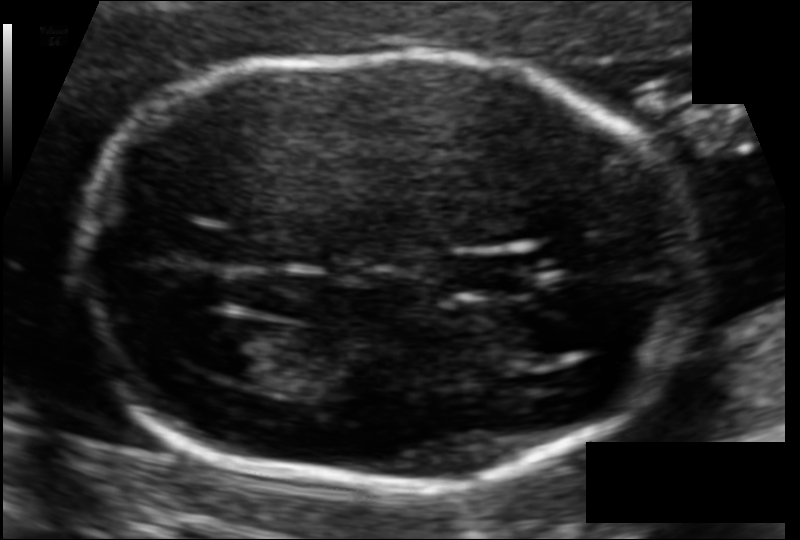
Fetal head ultrasound. Image width: 73.9 mm. Locate the lateral ventricle.

Lateral ventricle: [197,311,296,388]